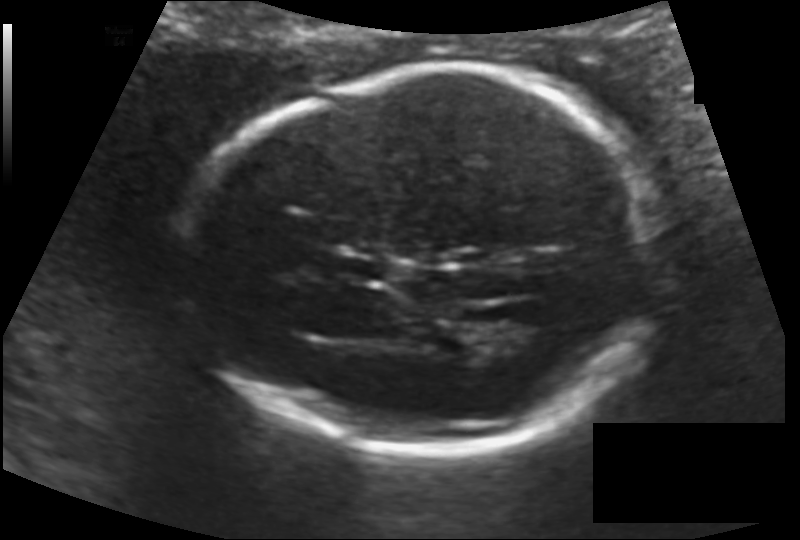
Measure the fetal head circumference shown in this ultrasound image. Image width: 102.3 mm.

Head circumference: 177.0 mm.